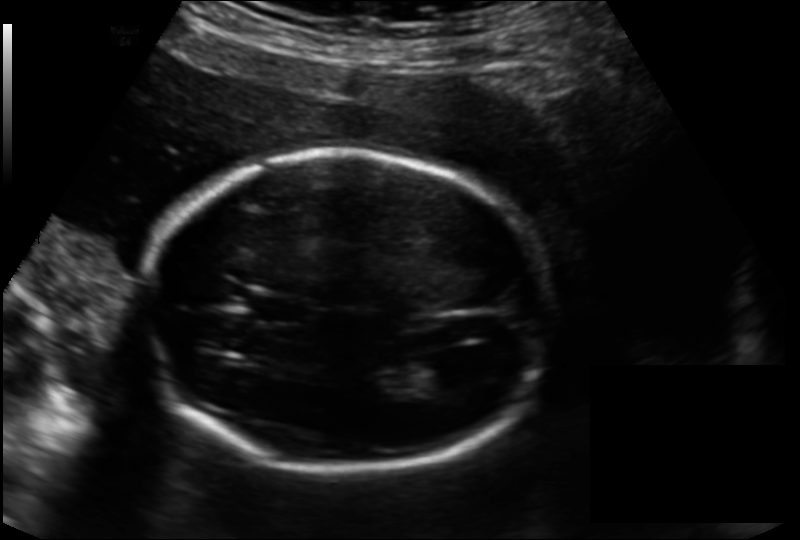
In this fetal head ultrasound, give bounding boxes for the head outline, cavum septum pellucidum (CSP), and lateral ventricle (LV), where visible. Image width: 133.1 mm.

Head: [147,148,551,472]
CSP: [251,292,315,329]
Lateral ventricle: [395,353,462,398]